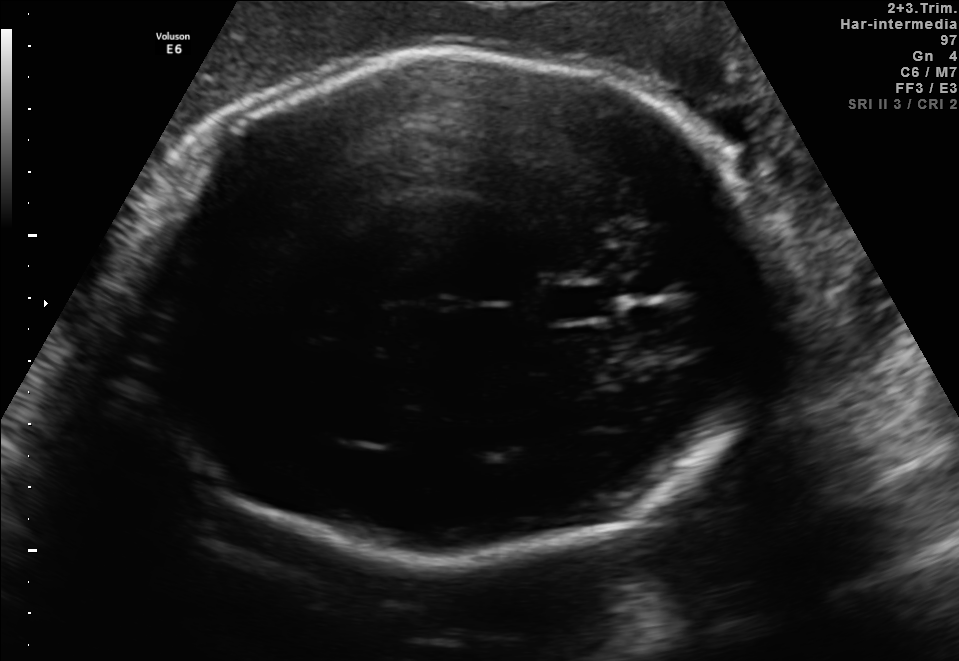
Fetal brain, trans-thalamic plane. Where is the fetal head?

Head bounding box: [122,52,773,555]